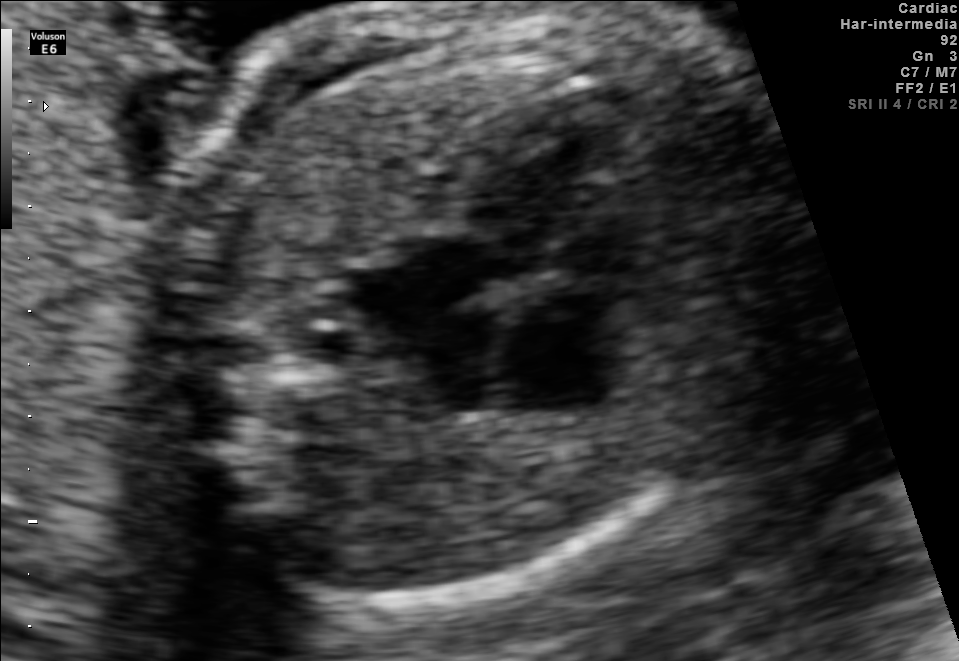
Which standard ultrasound plane is shown: fetal abdomen, fetal brain, fetal femur, fetal thorax, maternal cervix, or other? If it's fetal brain and one of the three standard brain planes (trans-thalamic, trans-cerebellum, trans-ventricular), name which.

Fetal thorax